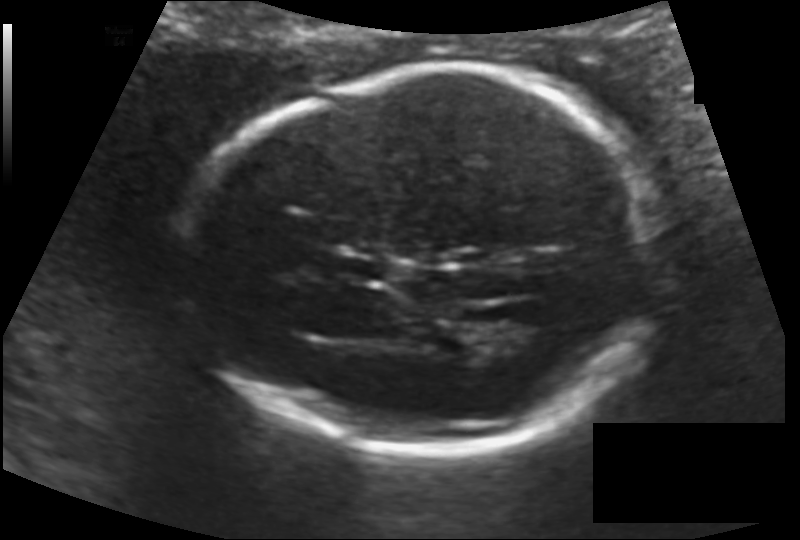
Estimate the fetal head circumference from this 2D ultrasound. Image width: 102.3 mm.

Head circumference: 177.0 mm.